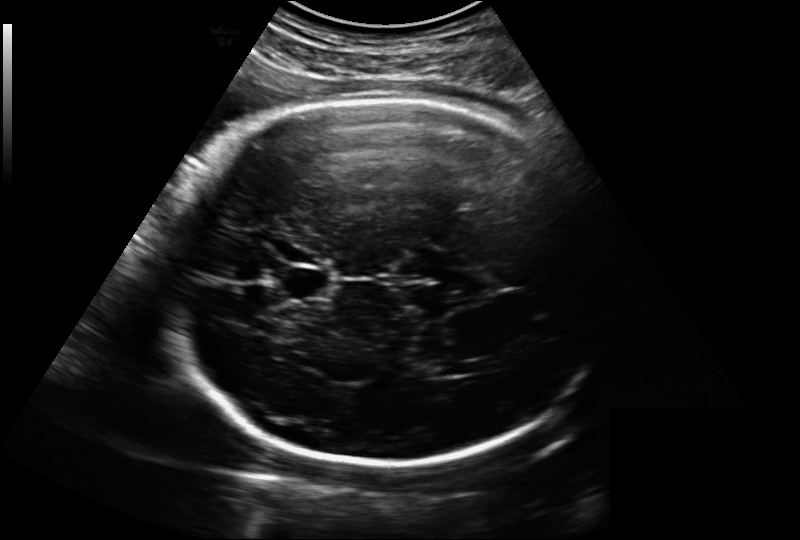
Fetal head ultrasound. Image width: 176.5 mm. Locate the lateral ventricle.

Lateral ventricle: [433,360,464,377]